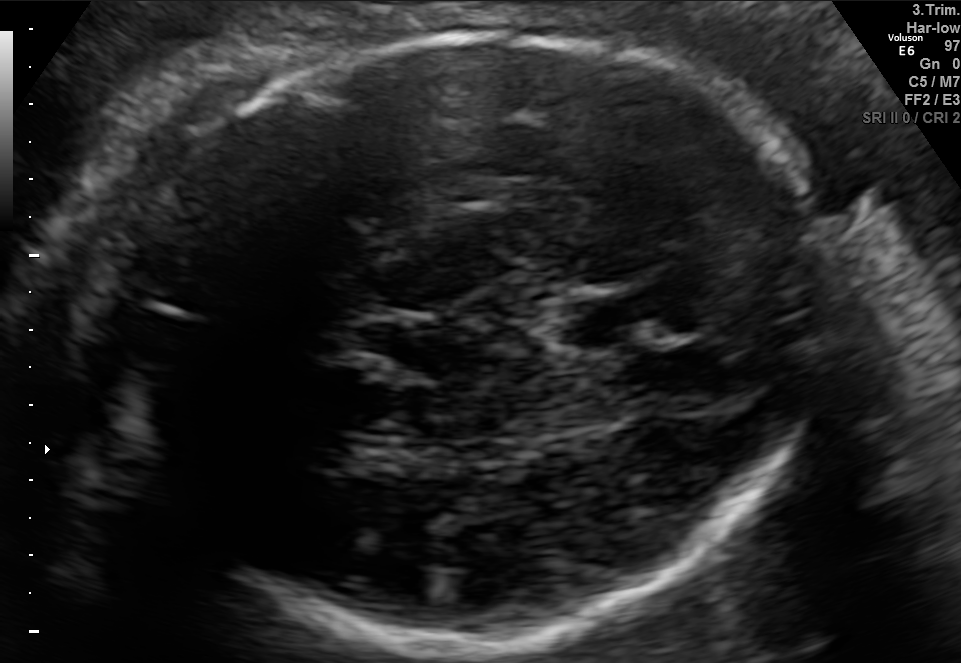
In this fetal brain, trans-thalamic plane, give the bounding box of the fetal head.

[92,36,829,653]